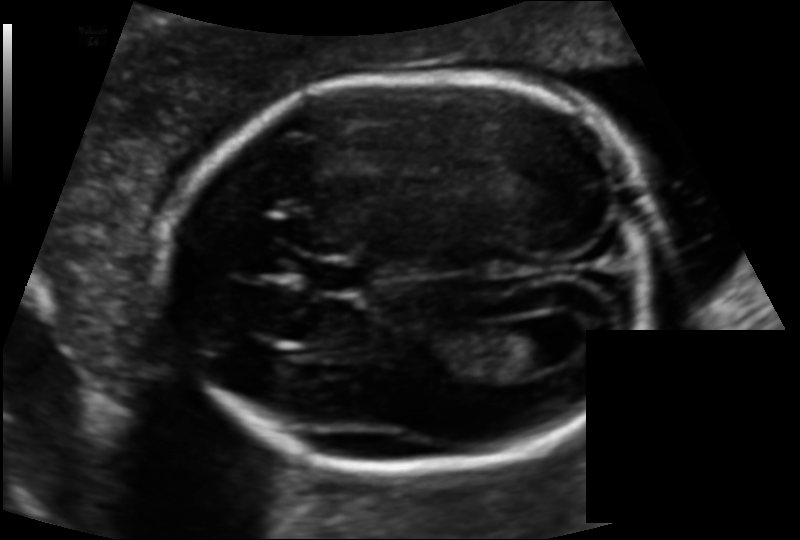
Measure the fetal head circumference shown in this ultrasound image. Image width: 95.5 mm.

Head circumference: 171.9 mm.